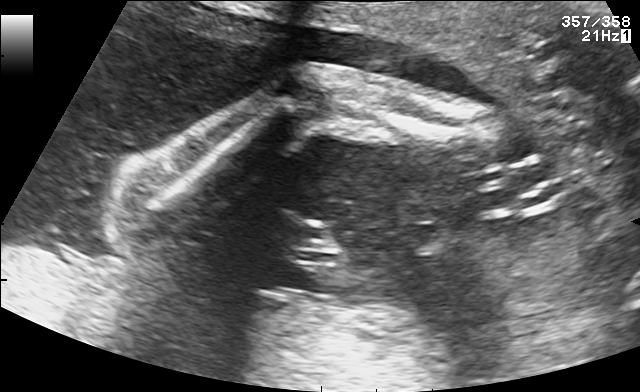
This is a 2D ultrasound frame. Does it show fetal abdomen, fetal brain, fetal femur, fetal thorax, maternal cervix, or other? If it's fetal brain and one of the three standard brain planes (trans-thalamic, trans-cerebellum, trans-ventricular), name which.

Fetal femur